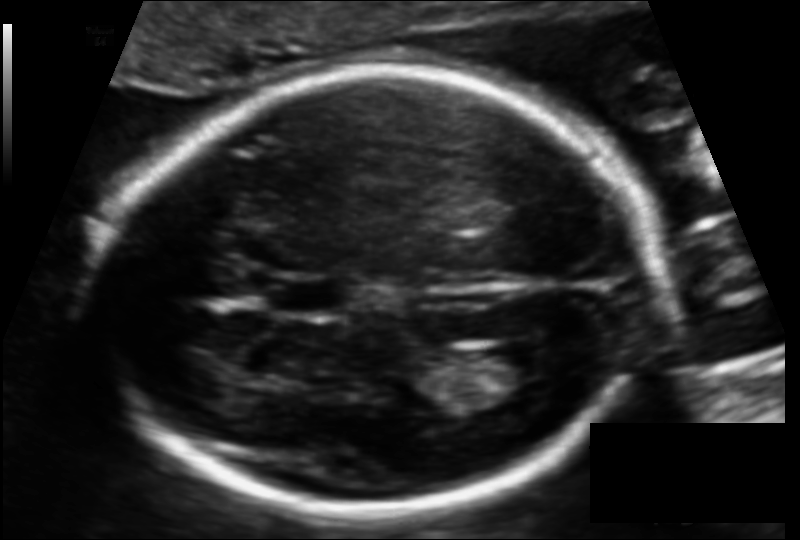
In this fetal head ultrasound, give the bounding box of the cavum septum pellucidum. Image width: 89.8 mm.

[265,277,343,315]